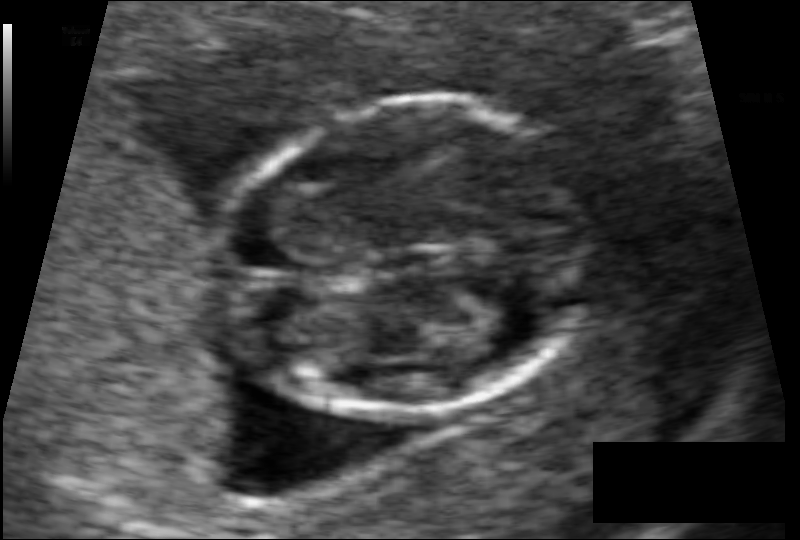
Estimate the fetal head circumference from this 2D ultrasound. Image width: 48.9 mm.

Head circumference: 69.5 mm.